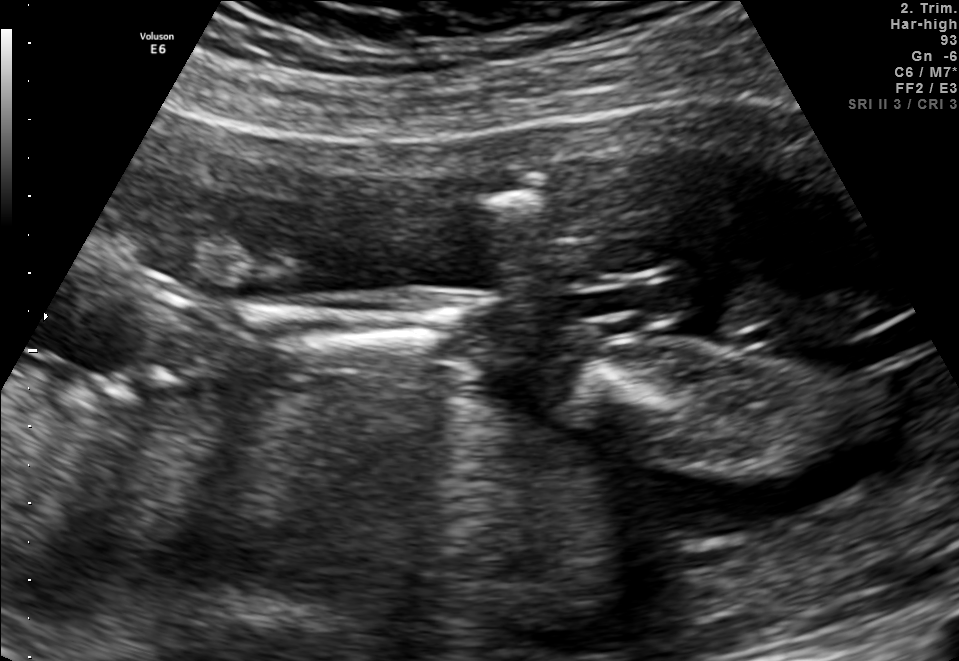
This is a 2D ultrasound frame. Does it show fetal abdomen, fetal brain, fetal femur, fetal thorax, maternal cervix, or other? If it's fetal brain and one of the three standard brain planes (trans-thalamic, trans-cerebellum, trans-ventricular), name which.

Other